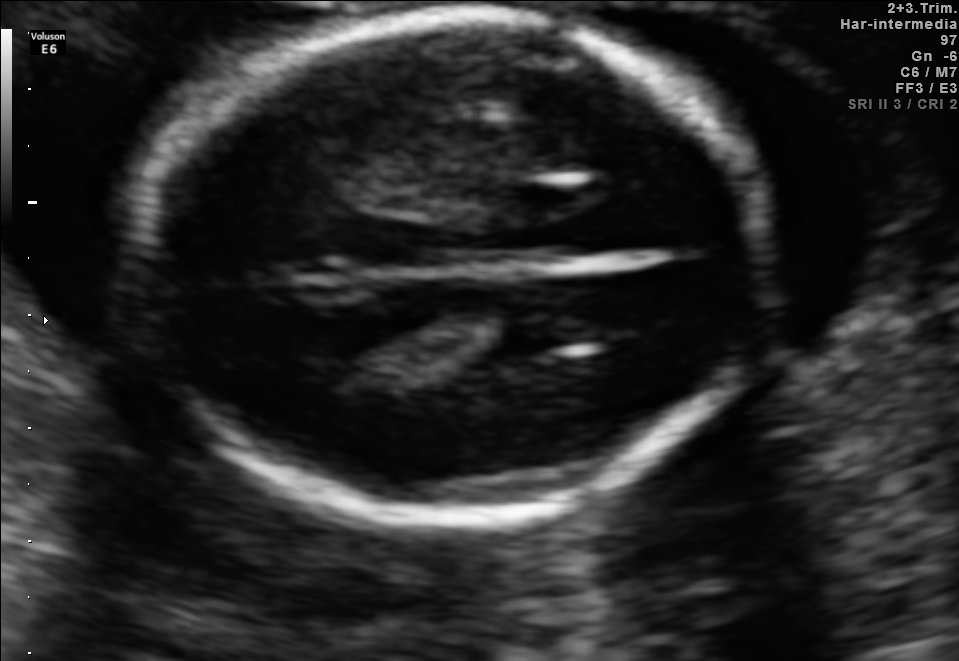
Fetal brain, trans-thalamic plane. Give [x1,y1,x2,y2] bounding boxes for each visible structure among: fetal head, CSP, LV.

Head: [139,16,768,519]